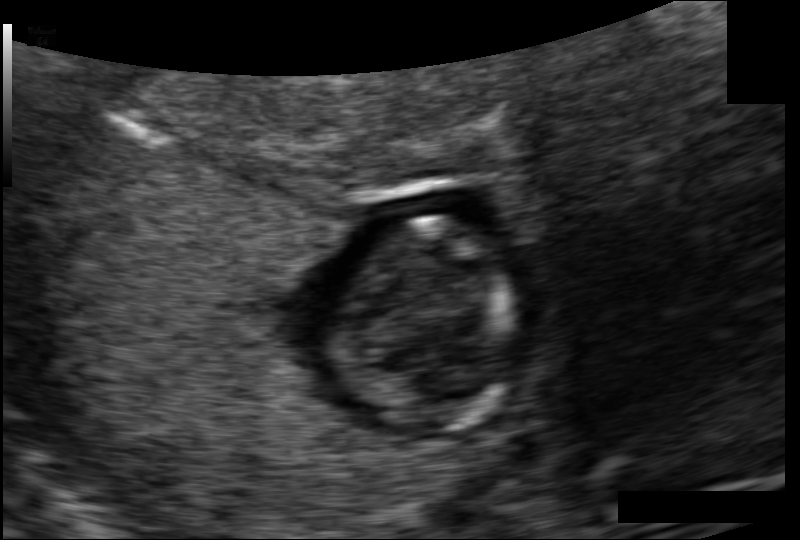
Estimate the fetal head circumference from this 2D ultrasound.

Head circumference: 65.4 mm (image width 78.5 mm).